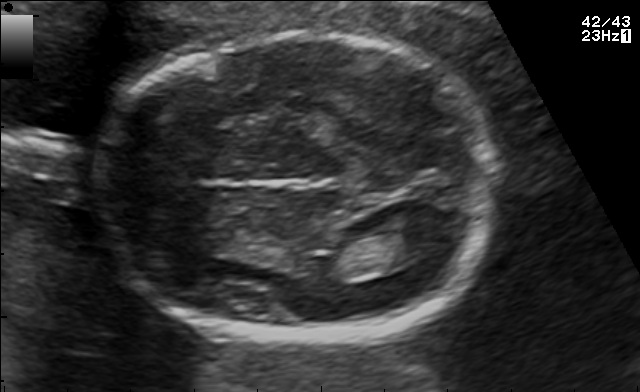
Fetal brain, trans-thalamic plane. Where is the lateral ventricle?

Lateral ventricle bounding box: [363,222,437,273]